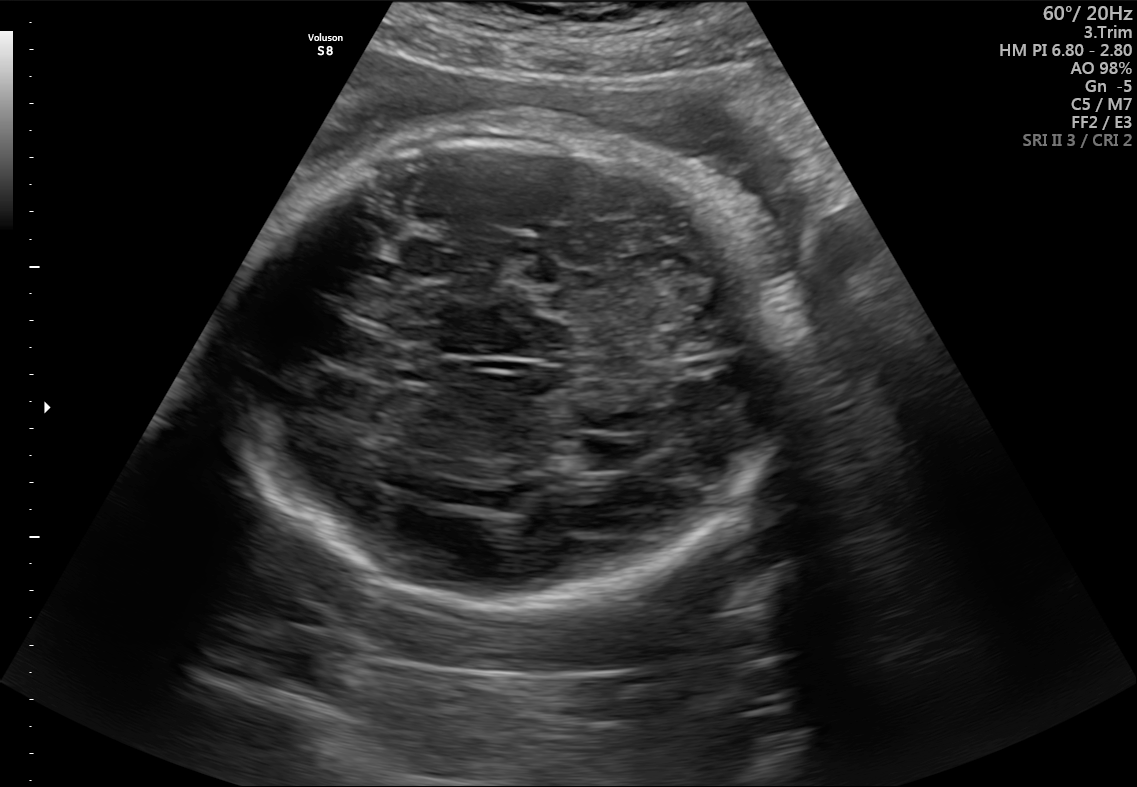
In this fetal brain, trans-thalamic plane, give the bounding box of the lateral ventricle.

[571,435,631,471]